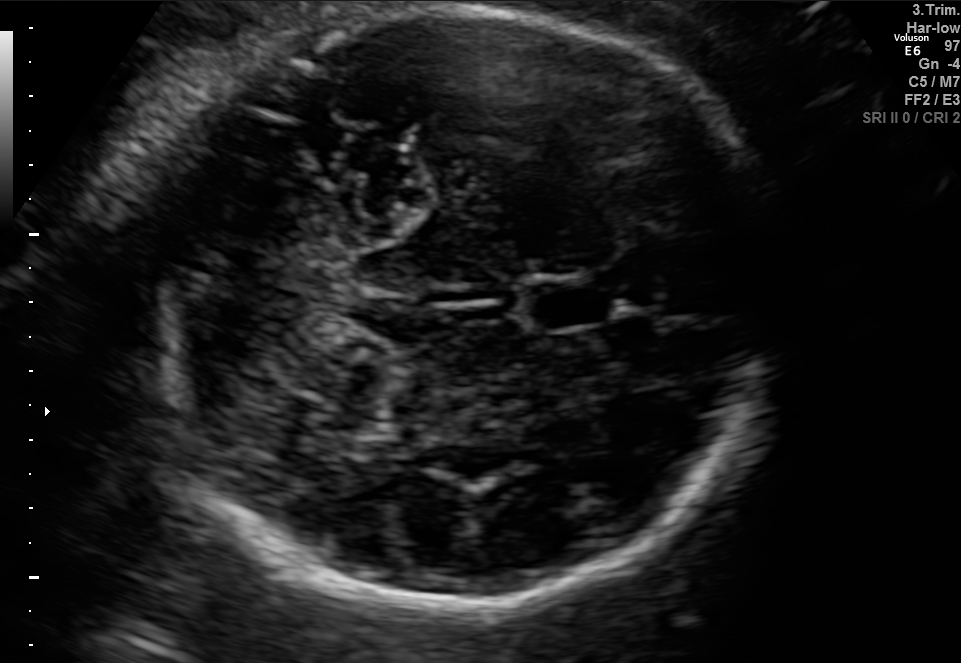
Fetal brain, trans-cerebellum plane. Locate the fetal head and, if visible, the cavum septum pellucidum (CSP) and lateral ventricle (LV). Give bounding boxes as [x1,y1,x2,y2].

Head: [141,8,766,605]
CSP: [523,276,612,334]